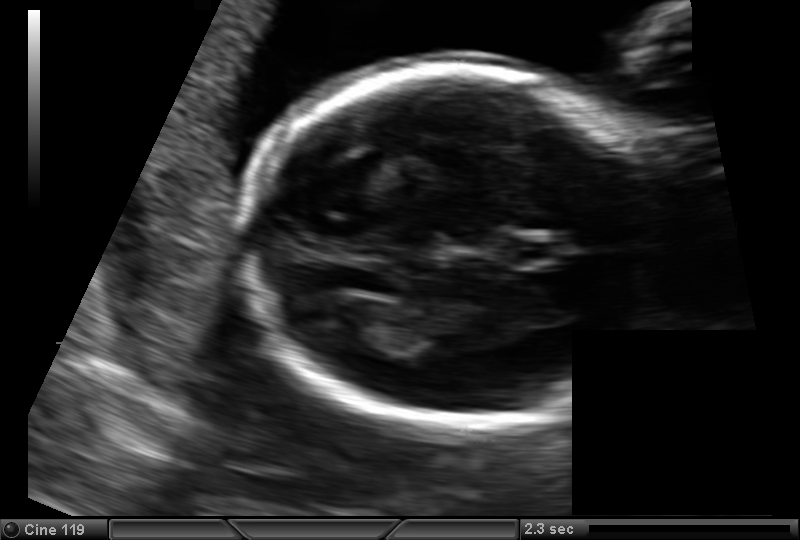
Estimate the fetal head circumference from this 2D ultrasound. Image width: 103.2 mm.

Head circumference: 168.4 mm.